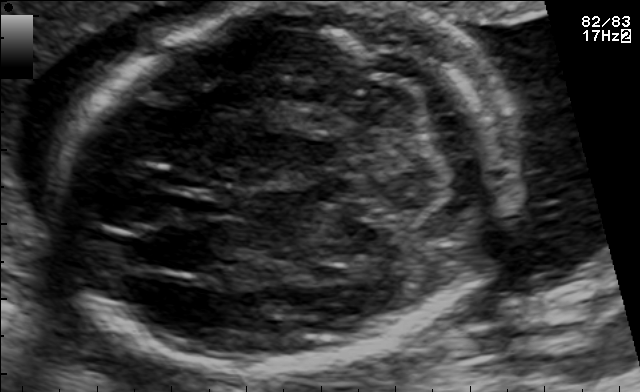
In this fetal brain, trans-cerebellum plane, give bounding boxes for the head outline, cavum septum pellucidum (CSP), and lateral ventricle (LV), where visible.

Head: [49,2,523,369]